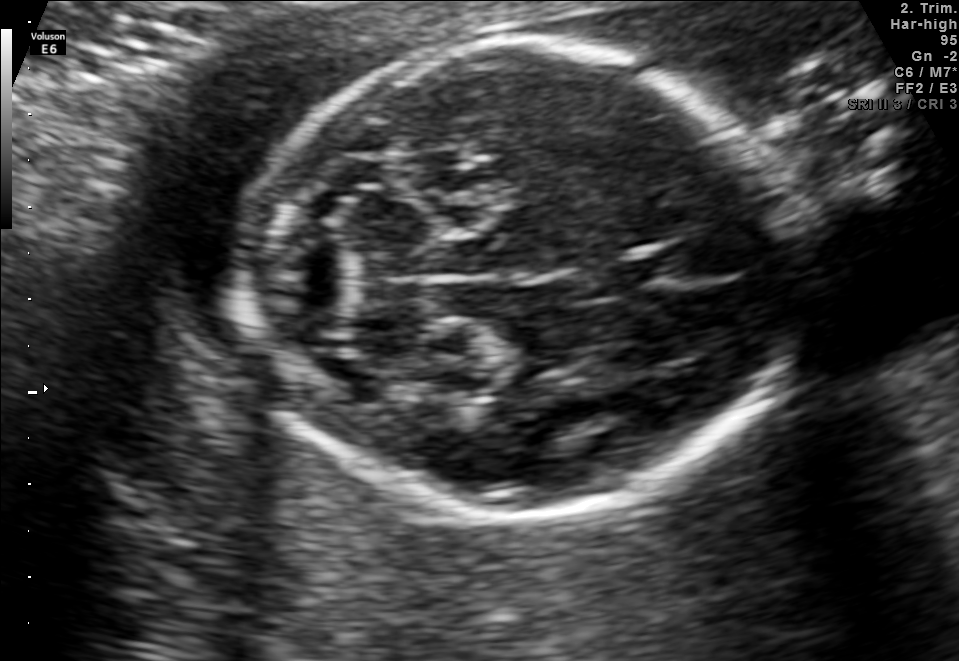
Fetal brain, trans-cerebellum plane. Locate the cavum septum pellucidum.

CSP: [582,250,660,302]